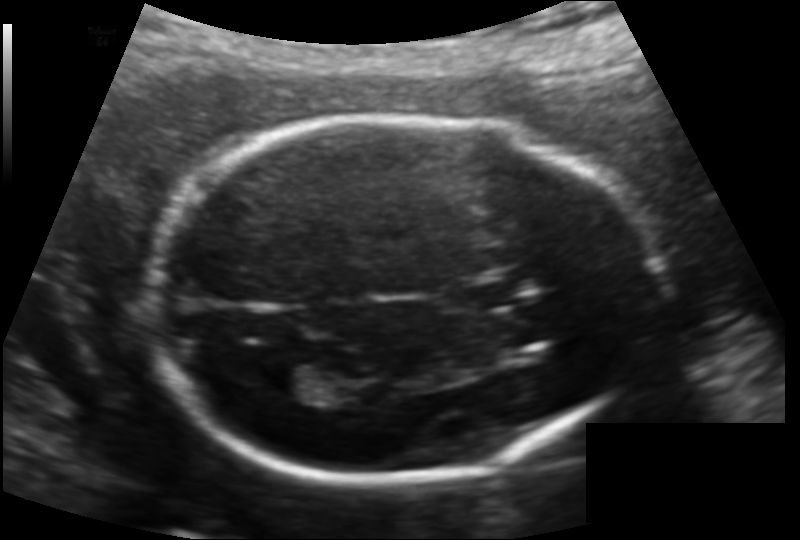
In this fetal head ultrasound, give bounding boxes for the head outline, cavum septum pellucidum (CSP), and lateral ventricle (LV), where visible. Image width: 105.6 mm.

Head: [142,115,660,477]
CSP: [459,264,537,316]
Lateral ventricle: [263,360,326,402]